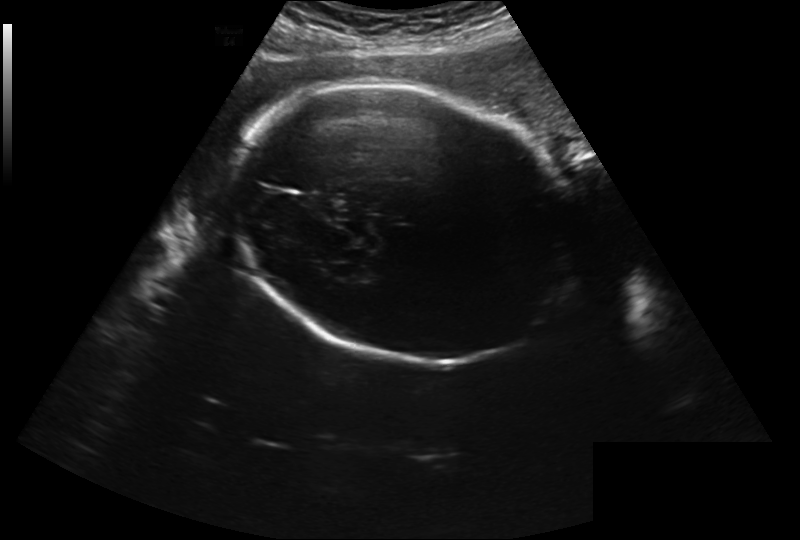
Estimate the fetal head circumference from this 2D ultrasound.

Head circumference: 279.4 mm (image width 223.8 mm).